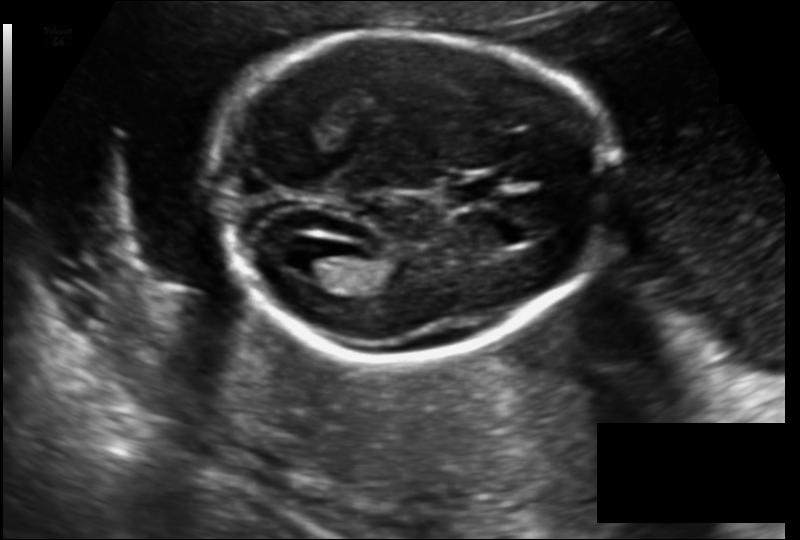
Estimate the fetal head circumference from this 2D ultrasound.

Head circumference: 168.9 mm (image width 113.3 mm).